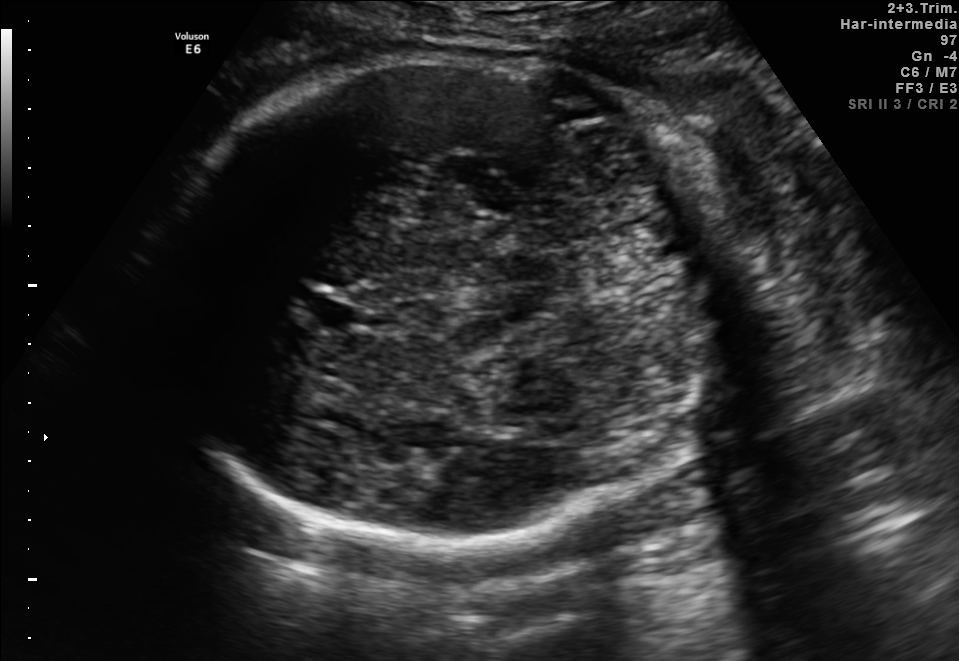
In this fetal brain, trans-thalamic plane, give the bounding box of the fetal head.

[150,59,715,538]